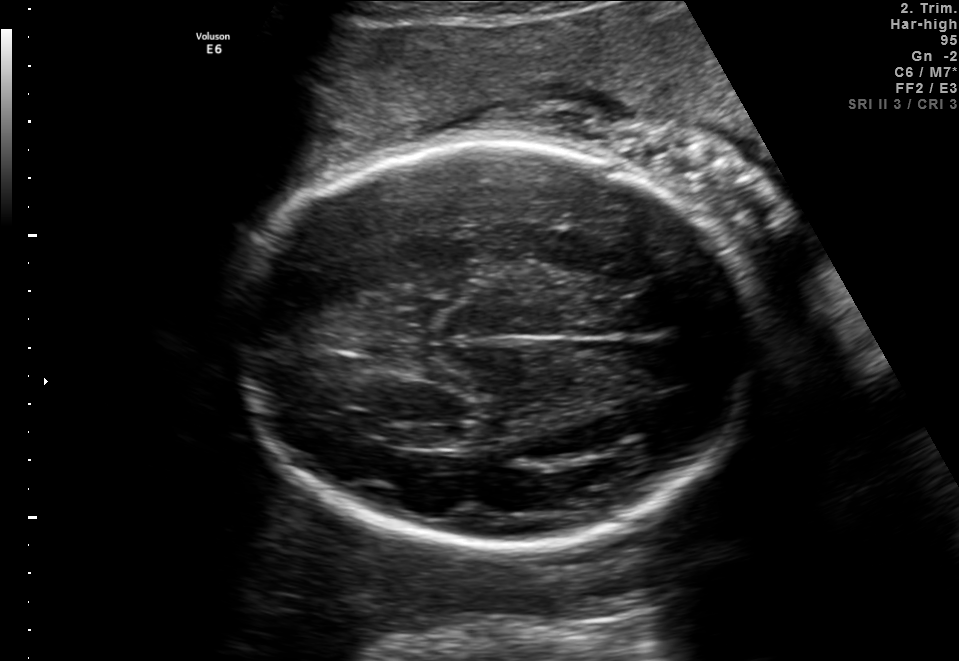
Fetal brain, trans-thalamic plane. Where is the fetal head?

Head bounding box: [225,144,764,547]